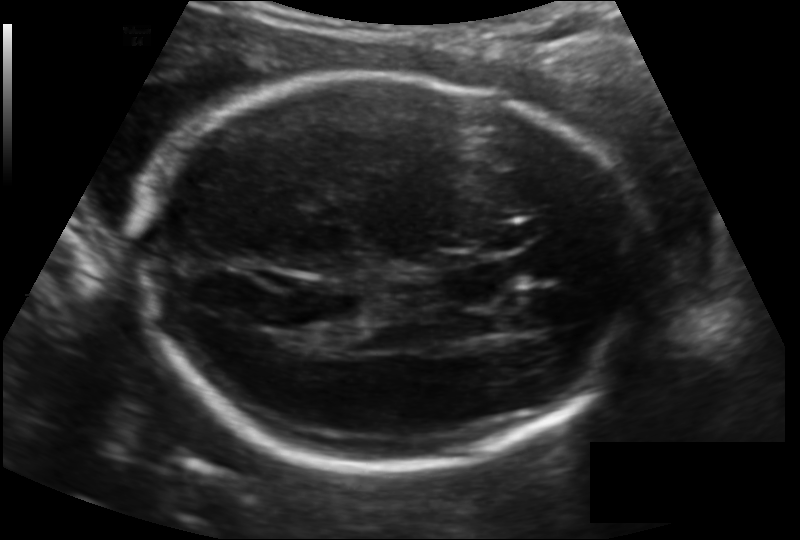
Fetal head ultrasound. Image width: 118.2 mm. Where is the fetal head?

Head bounding box: [141,76,641,469]